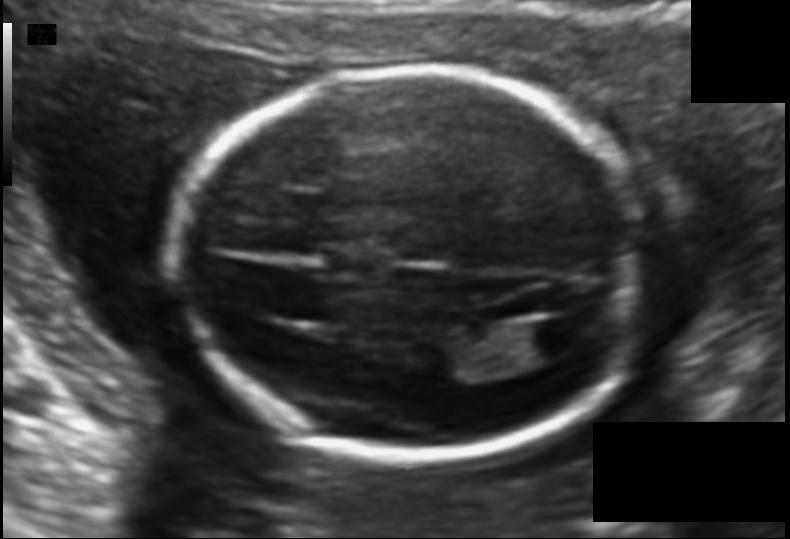
Measure the fetal head circumference shown in this ultrasound image. Image width: 95.9 mm.

Head circumference: 170.2 mm.